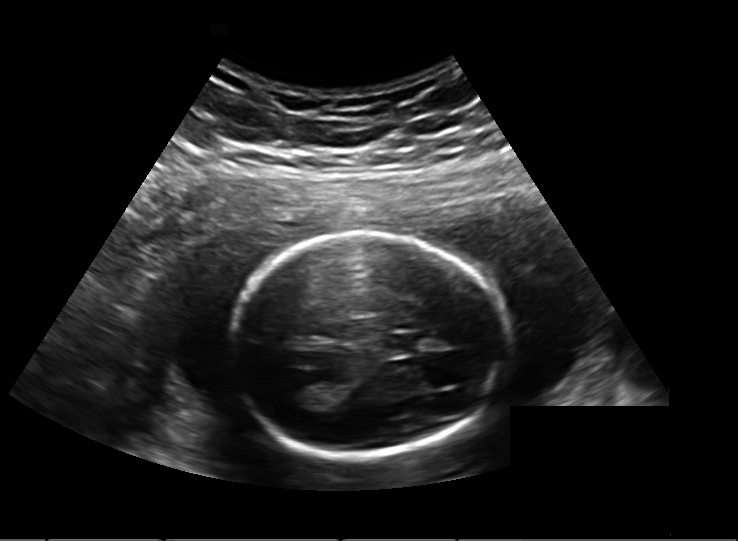
Fetal head ultrasound. Image width: 149.5 mm. Locate the cavum septum pellucidum.

CSP: [385,332,418,355]